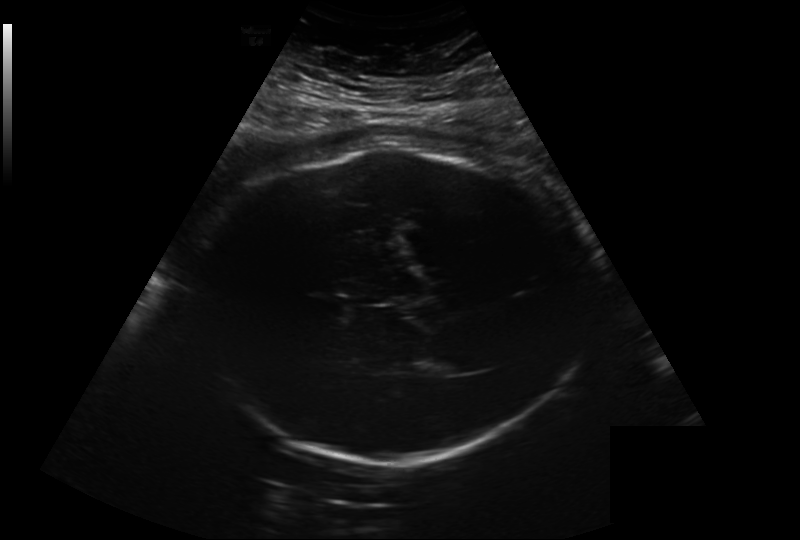
Fetal head ultrasound. Image width: 225.2 mm. Where is the lateral ventricle?

Lateral ventricle bounding box: [428,352,470,376]